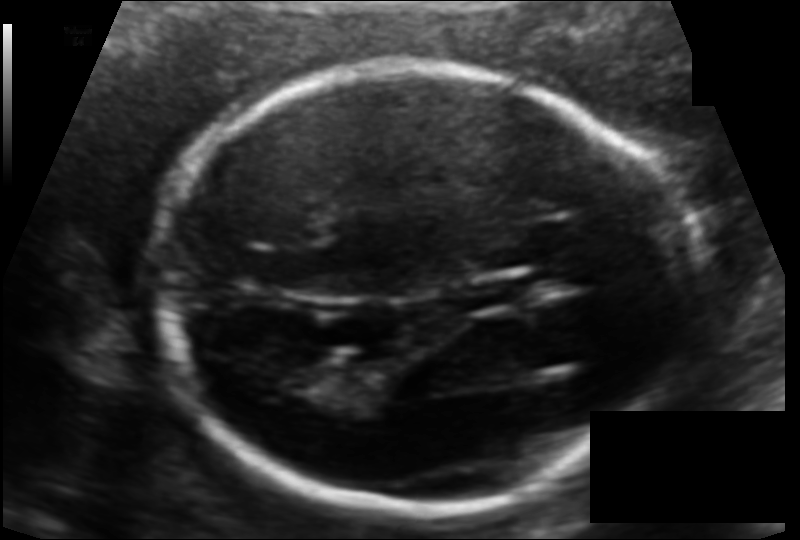
Fetal head ultrasound. Image width: 85.9 mm. Where is the cavum septum pellucidum?

CSP bounding box: [462,275,533,315]